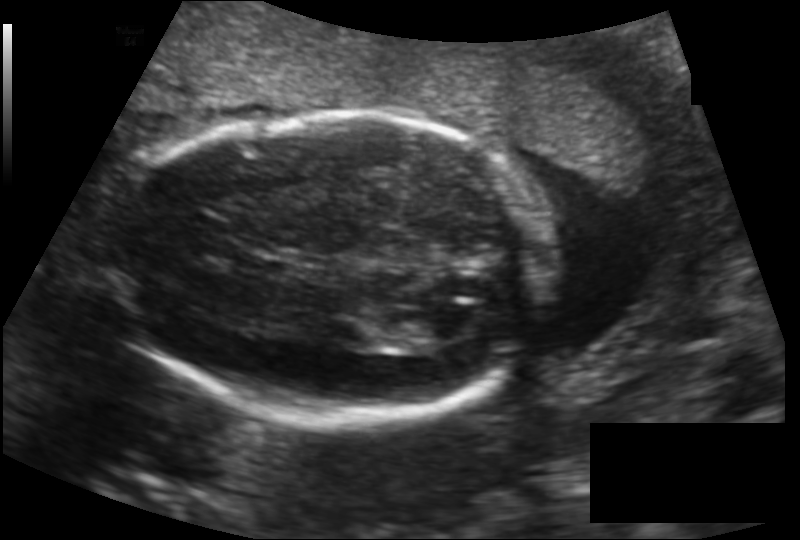
Fetal head ultrasound. Image width: 116.6 mm. Give [x1,y1,x2,y2] bounding boxes for each visible structure among: fetal head, CSP, LV.

Head: [125,111,548,427]
Lateral ventricle: [426,305,482,341]